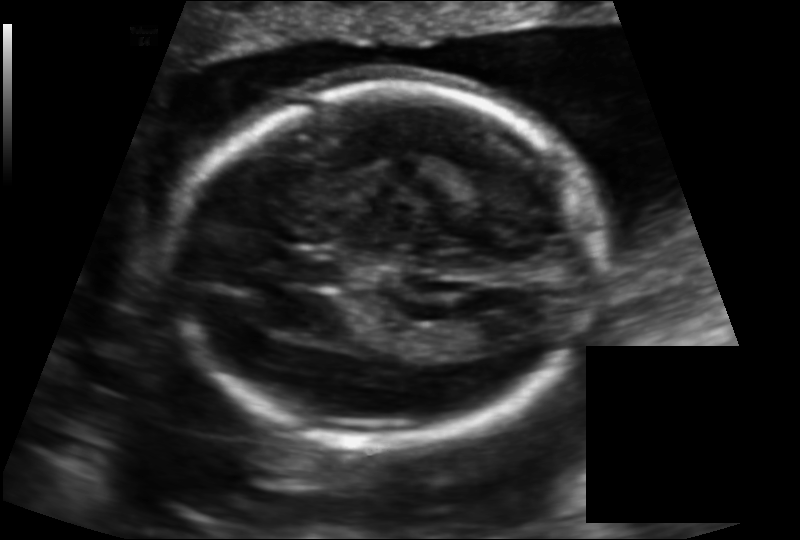
What is the fetal head circumference? Image width is 106.6 mm.

171.1 mm